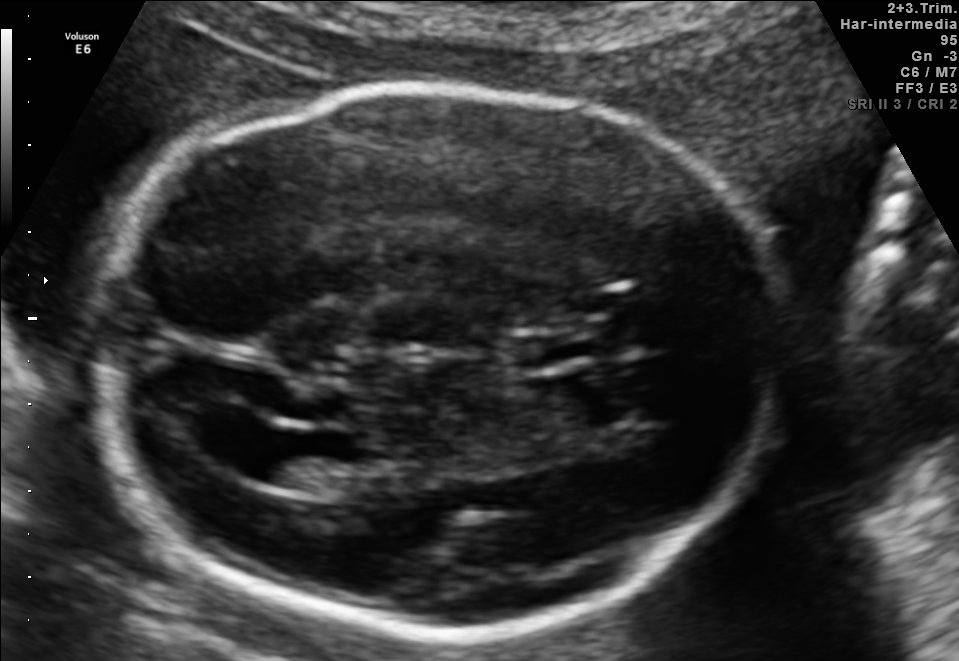
Fetal brain, trans-ventricular plane. Where is the cavum septum pellucidum?

CSP bounding box: [499,323,626,375]